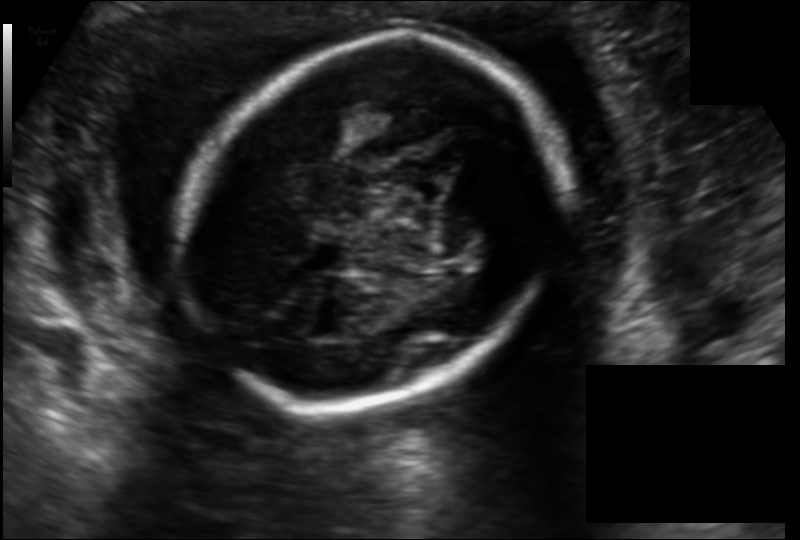
In this fetal head ultrasound, give bounding boxes for the head outline, cavum septum pellucidum (CSP), and lateral ventricle (LV), where visible. Image width: 112.8 mm.

Head: [187,35,560,408]